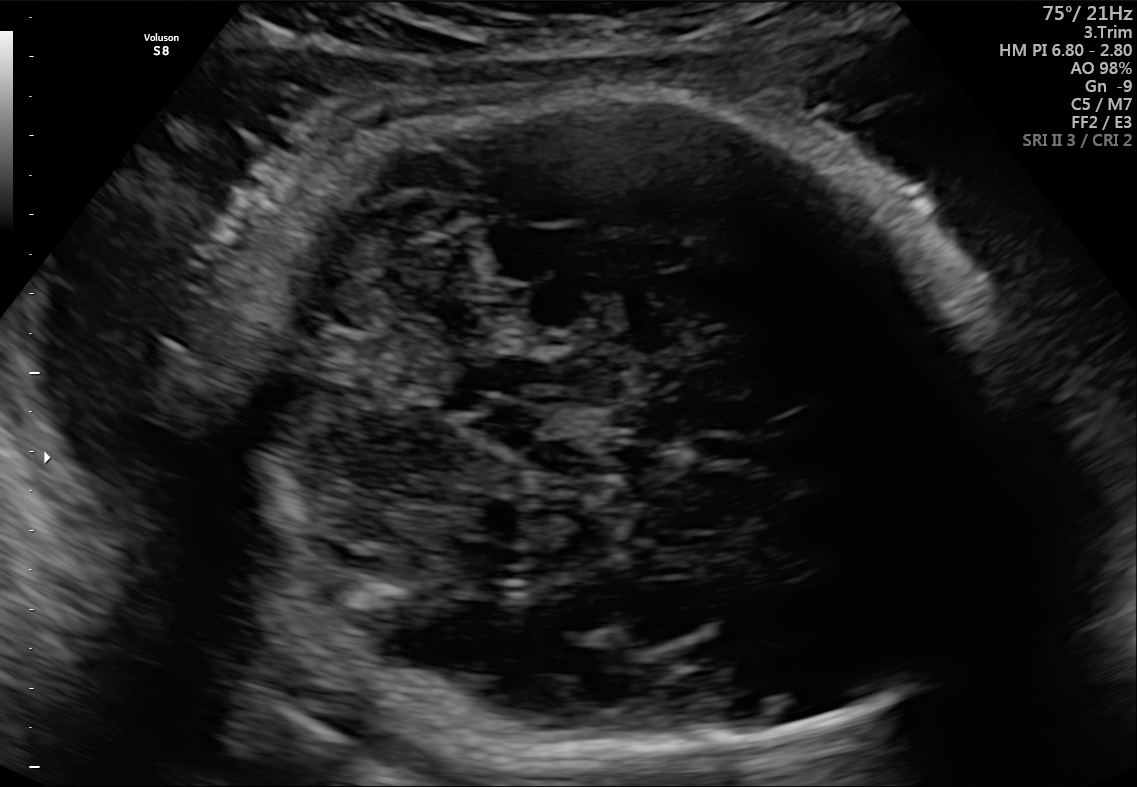
Identify the standard plane in this ultrasound image: fetal abdomen, fetal brain, fetal femur, fetal thorax, maternal cervix, or other. If it's fetal brain and one of the three standard brain planes (trans-thalamic, trans-cerebellum, trans-ventricular), name which.

Fetal brain (trans-cerebellum plane)